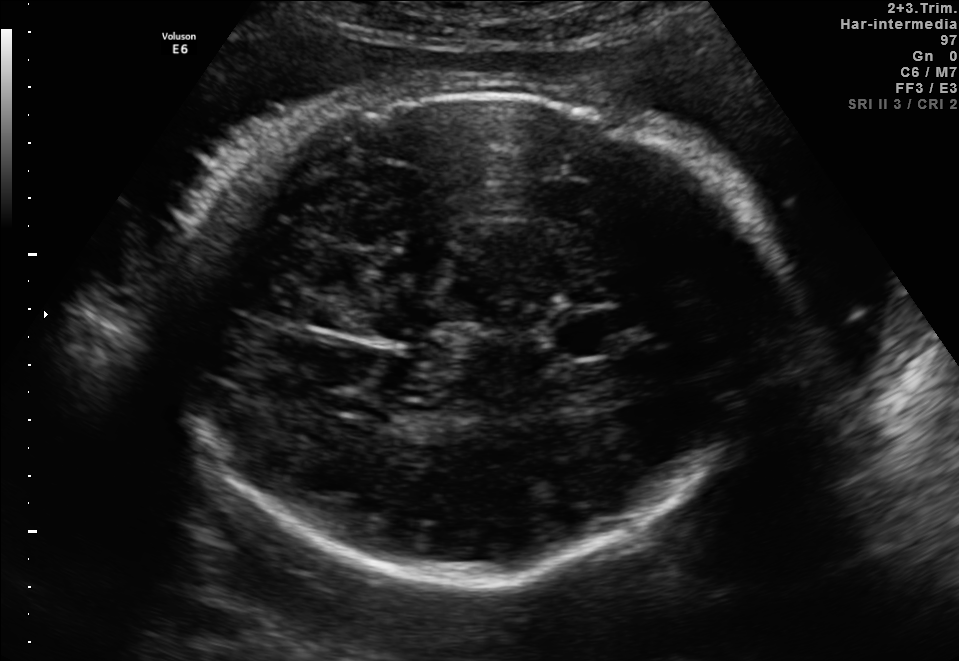
Fetal brain, trans-thalamic plane. Locate the lateral ventricle.

Lateral ventricle: [314,385,387,425]